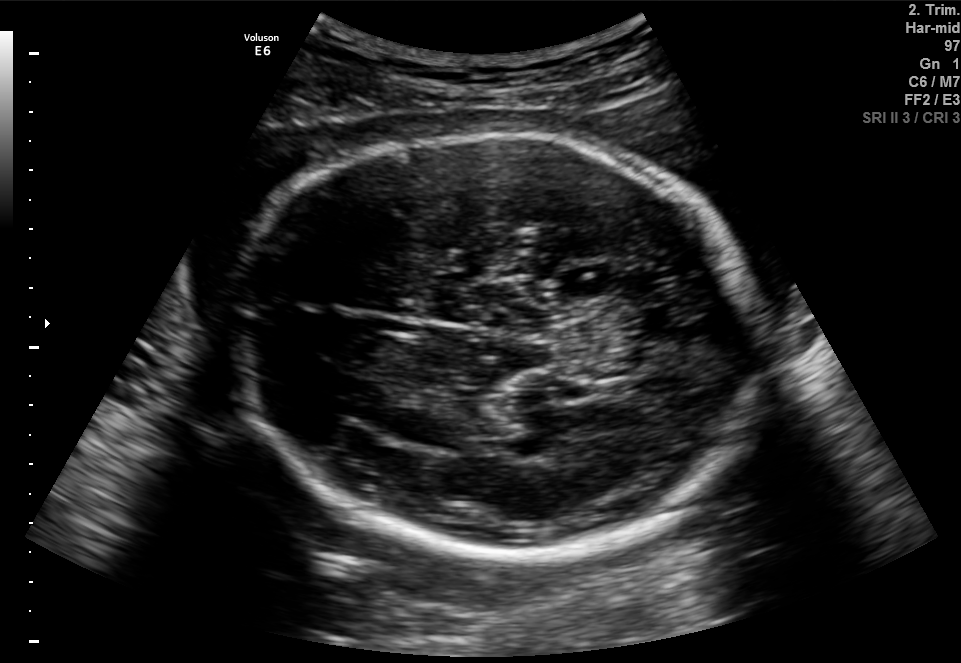
Fetal brain, trans-thalamic plane. Give [x1,y1,x2,y2] bounding boxes for each visible structure among: fetal head, CSP, LV.

Head: [229,132,756,557]